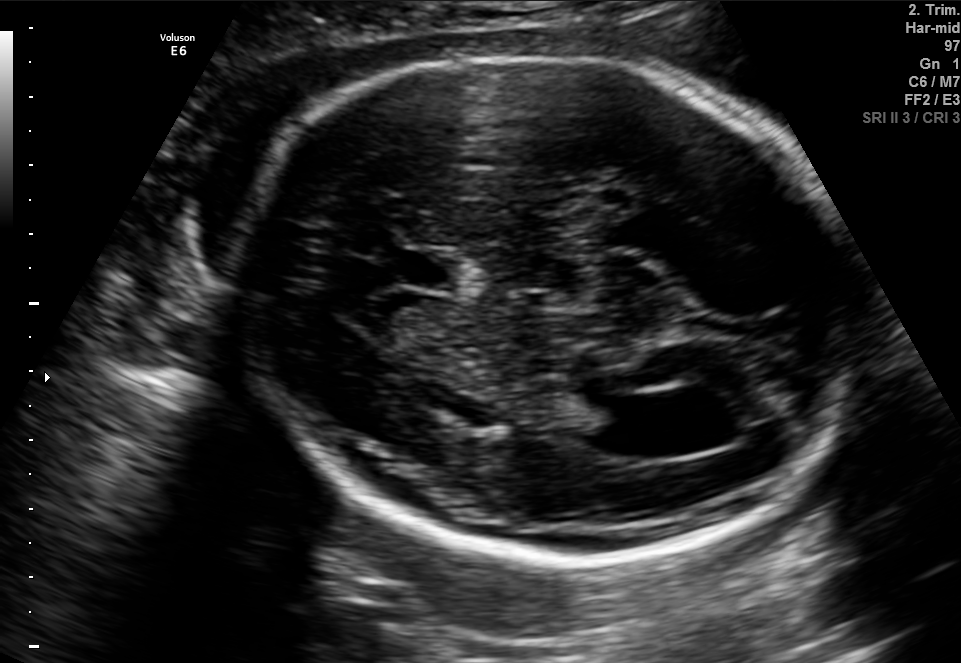
Fetal brain, trans-ventricular plane. Locate the fetal head and, if visible, the cavum septum pellucidum (CSP) and lateral ventricle (LV). Give bounding boxes as [x1,y1,x2,y2].

Head: [221,46,862,563]
CSP: [367,240,481,299]
Lateral ventricle: [585,390,674,454]